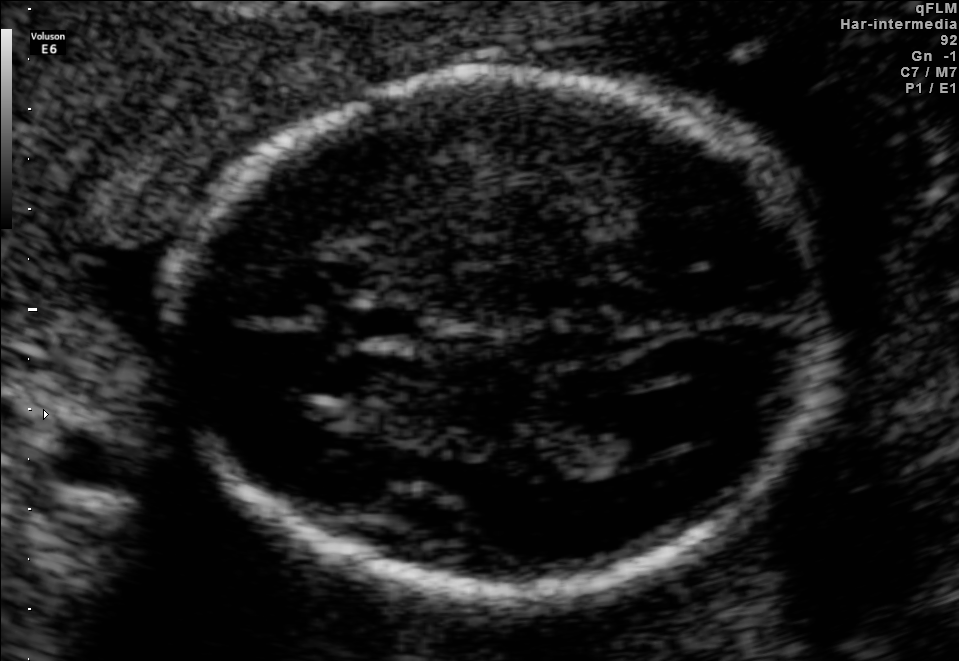
In this fetal brain, trans-ventricular plane, give bounding boxes for the head outline, cavum septum pellucidum (CSP), and lateral ventricle (LV), where visible.

Head: [153,63,852,604]
CSP: [350,306,437,337]